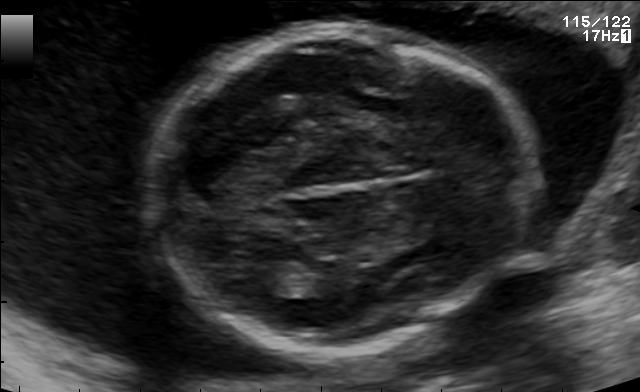
In this fetal brain, trans-thalamic plane, give the bounding box of the fetal head.

[153,27,543,347]